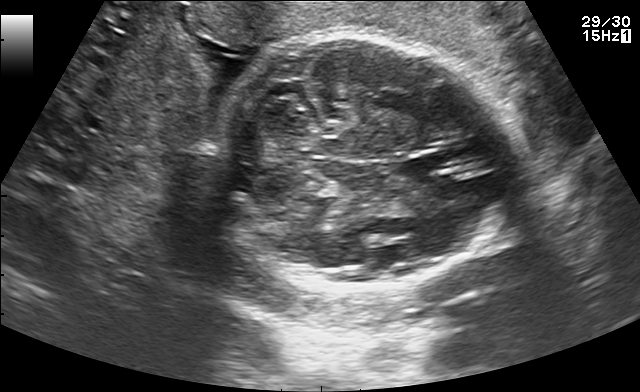
Fetal brain, trans-cerebellum plane. Locate the fetal head and, if visible, the cavum septum pellucidum (CSP) and lateral ventricle (LV). Give bounding boxes as [x1,y1,x2,y2].

Head: [216,33,505,291]